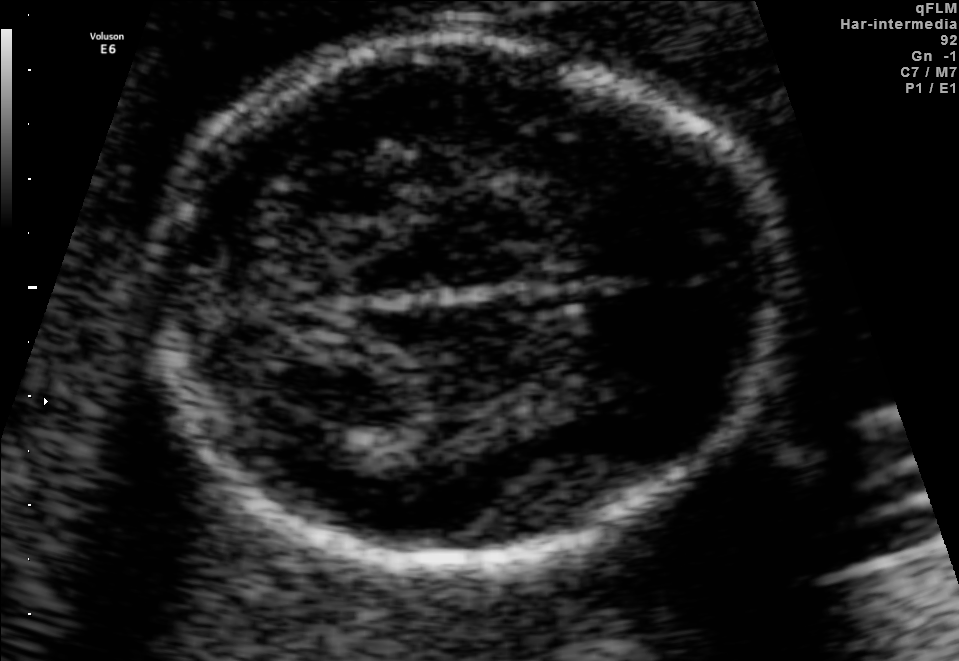
Fetal brain, trans-thalamic plane. Locate the fetal head and, if visible, the cavum septum pellucidum (CSP) and lateral ventricle (LV). Give bounding boxes as [x1,y1,x2,y2].

Head: [153,39,788,570]